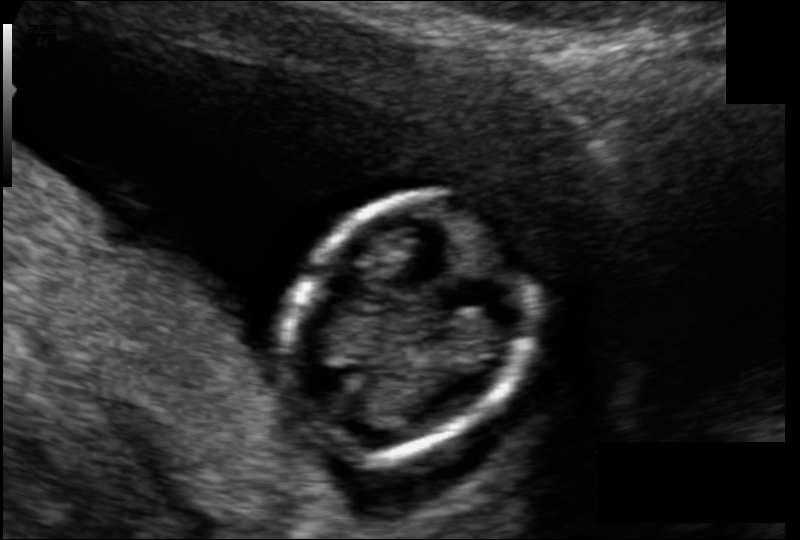
Fetal head ultrasound. Image width: 71.6 mm. Locate the fetal head.

Head: [285,194,536,456]